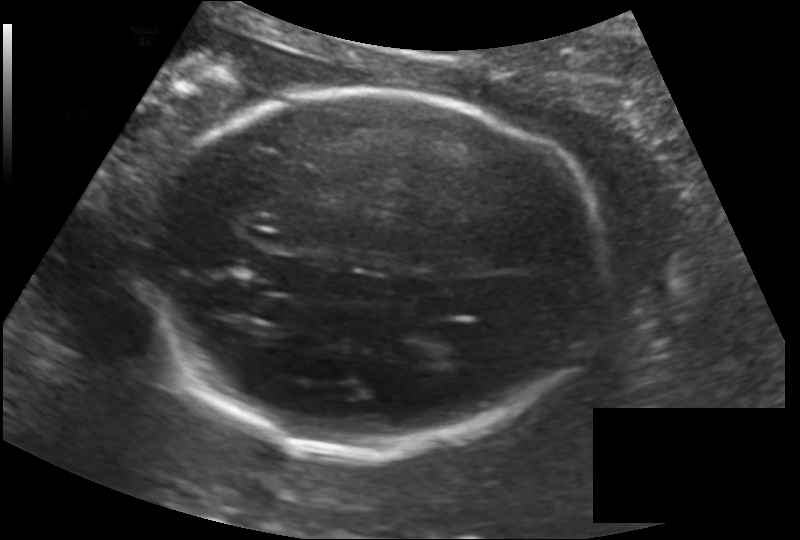
Fetal head ultrasound. Image width: 136.3 mm. Locate the fetal head.

Head: [148,93,599,455]